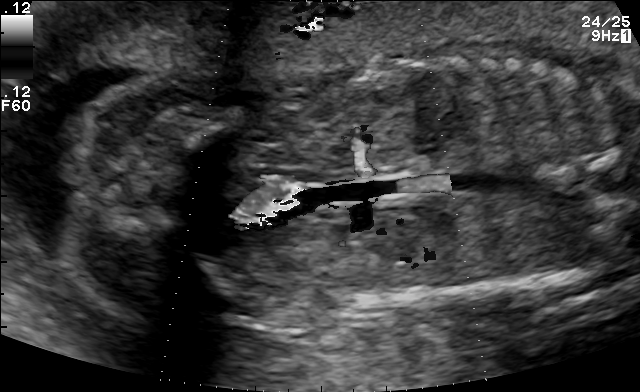
This is a 2D ultrasound frame. Does it show fetal abdomen, fetal brain, fetal femur, fetal thorax, maternal cervix, or other? If it's fetal brain and one of the three standard brain planes (trans-thalamic, trans-cerebellum, trans-ventricular), name which.

Other